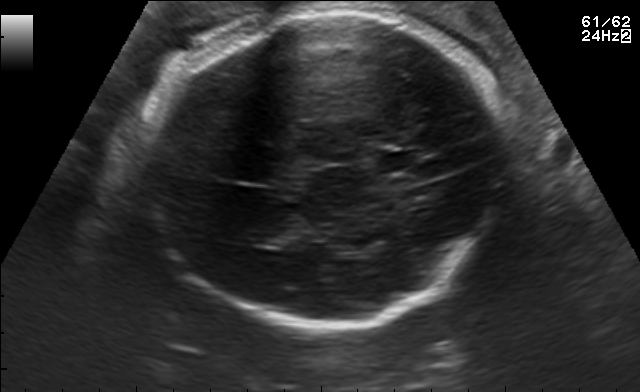
In this fetal brain, trans-thalamic plane, give the bounding box of the fetal head.

[137,12,505,326]